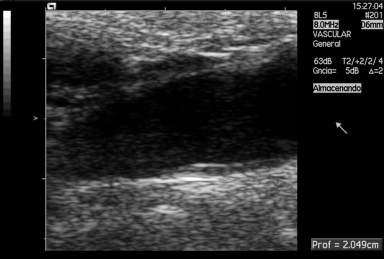
This is a 2D ultrasound frame. Does it show fetal abdomen, fetal brain, fetal femur, fetal thorax, maternal cervix, or other? If it's fetal brain and one of the three standard brain planes (trans-thalamic, trans-cerebellum, trans-ventricular), name which.

Other